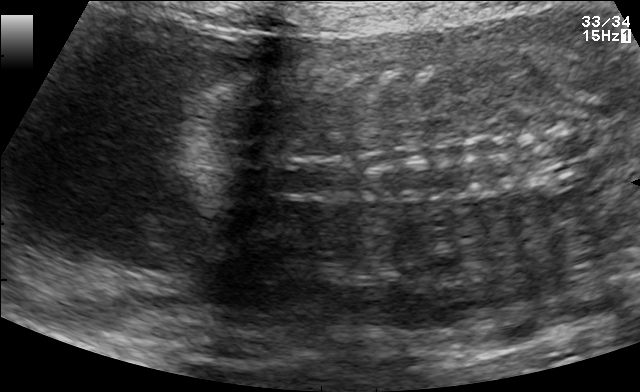
Classify this ultrasound image as one of these — fetal abdomen, fetal brain, fetal femur, fetal thorax, maternal cervix, or other. If it's fetal brain and one of the three standard brain planes (trans-thalamic, trans-cerebellum, trans-ventricular), name which.

Other